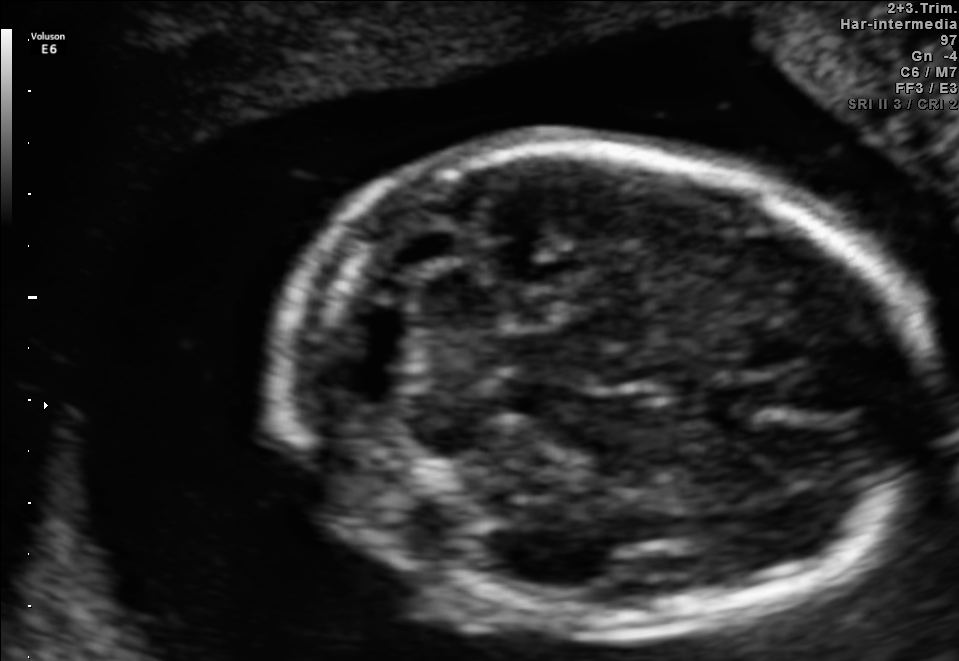
In this fetal brain, trans-cerebellum plane, give the bounding box of the fetal head.

[272,146,925,637]